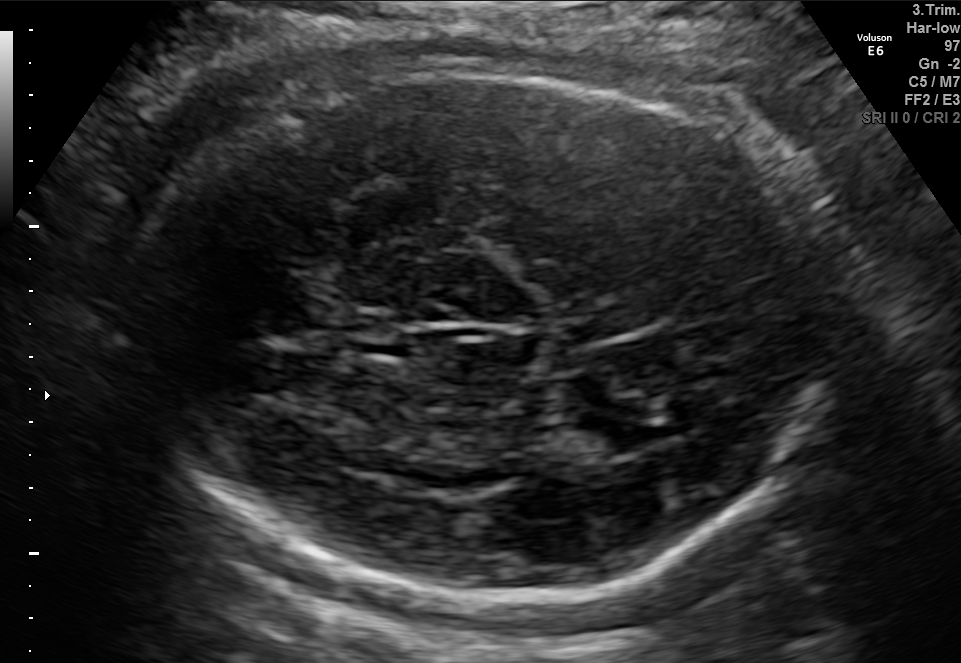
In this fetal brain, trans-thalamic plane, give bounding boxes for the head outline, cavum septum pellucidum (CSP), and lateral ventricle (LV), where visible.

Head: [131,66,830,611]
CSP: [351,336,417,360]
Lateral ventricle: [560,401,662,473]